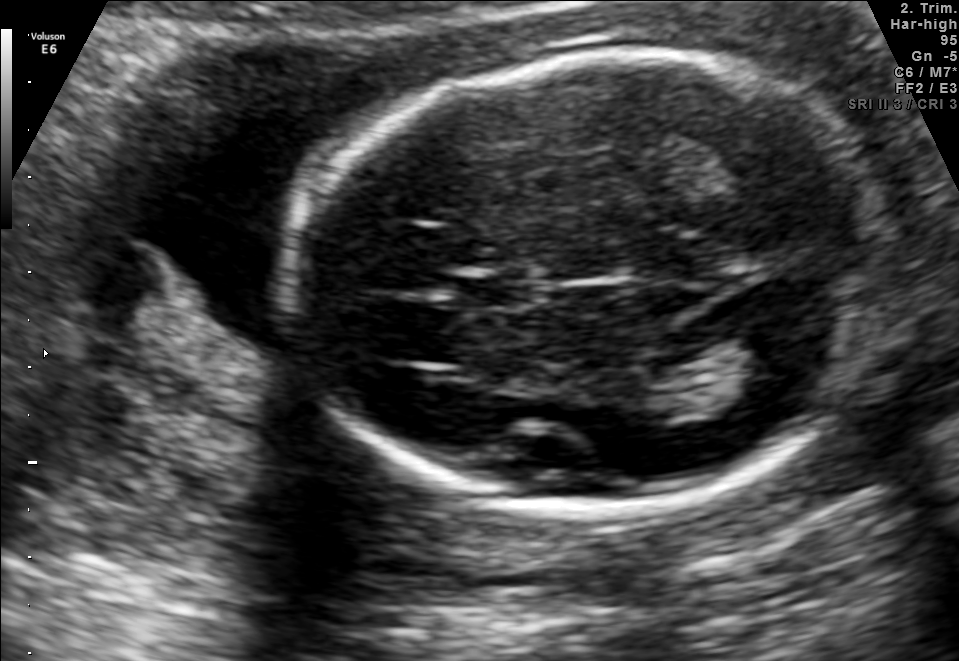
Fetal brain, trans-thalamic plane. Where is the cavum septum pellucidum?

CSP bounding box: [461,278,529,306]